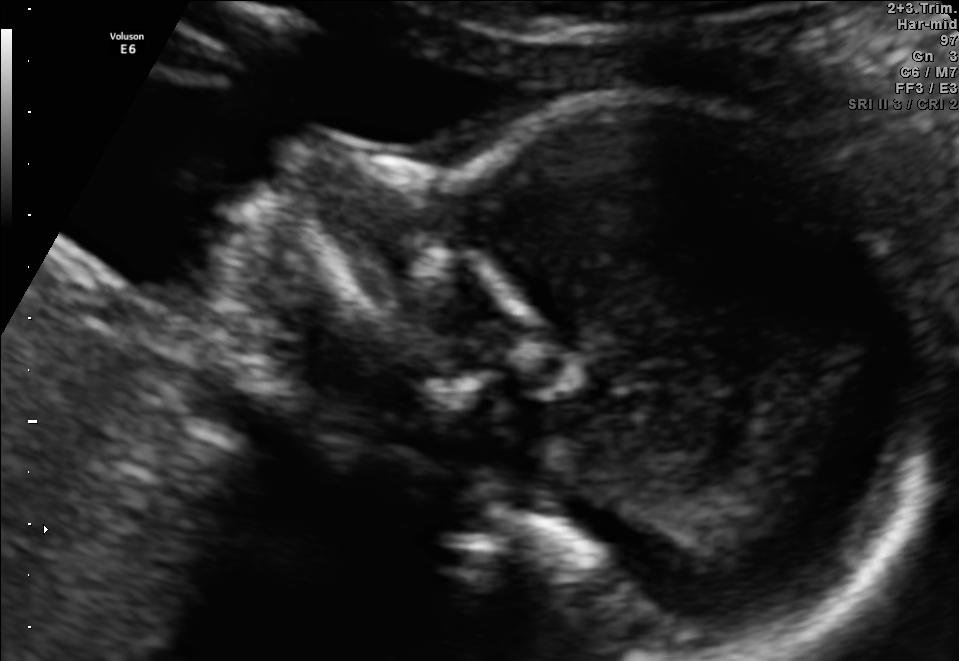
Which standard ultrasound plane is shown: fetal abdomen, fetal brain, fetal femur, fetal thorax, maternal cervix, or other? If it's fetal brain and one of the three standard brain planes (trans-thalamic, trans-cerebellum, trans-ventricular), name which.

Other